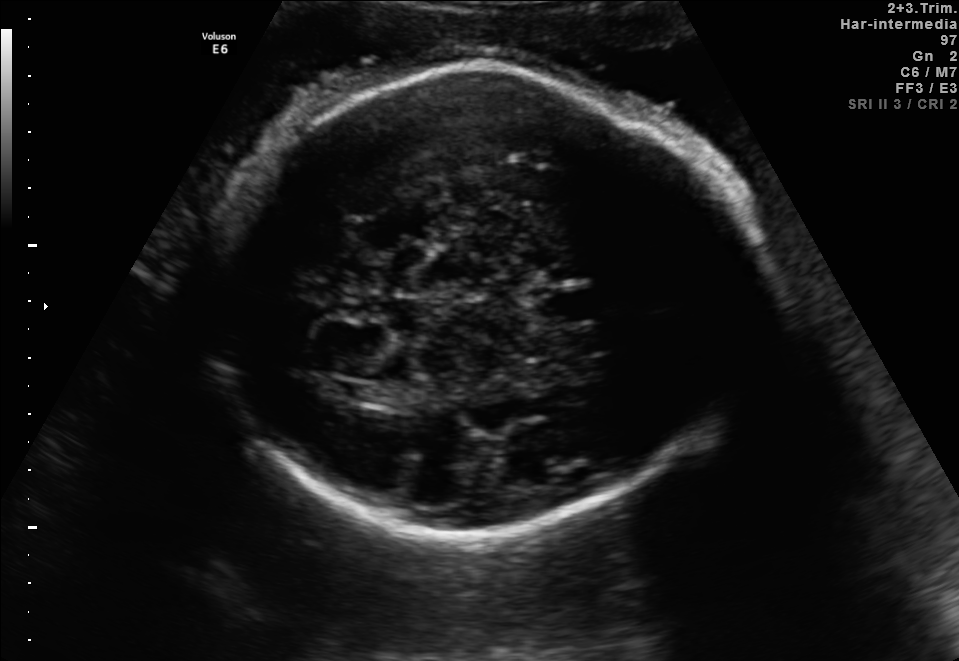
Fetal brain, trans-thalamic plane. Locate the fetal head.

Head: [207,65,764,534]